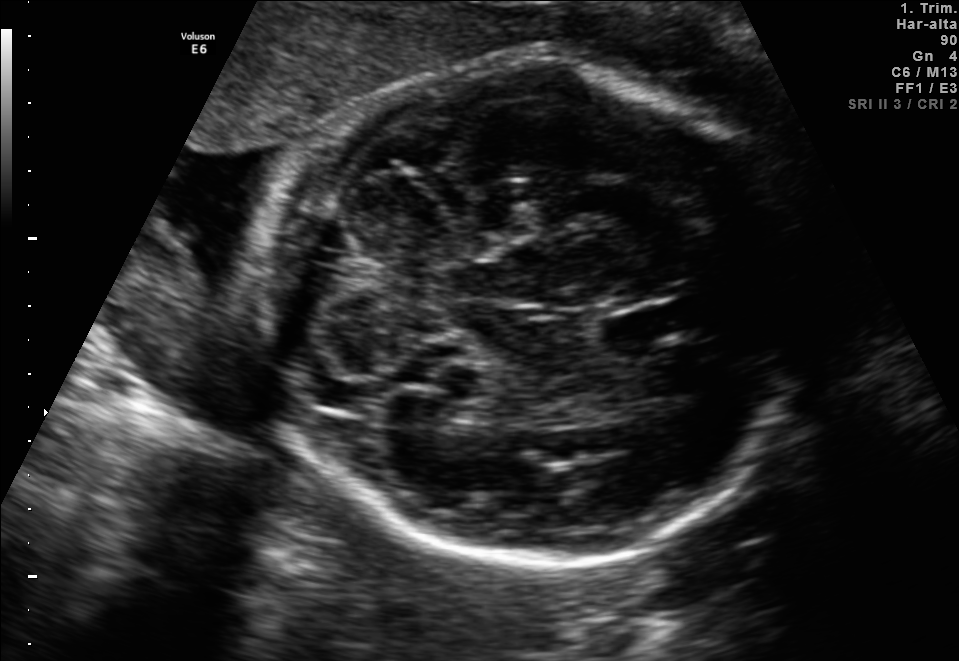
In this fetal brain, trans-cerebellum plane, give the bounding box of the fetal head.

[251,51,798,568]